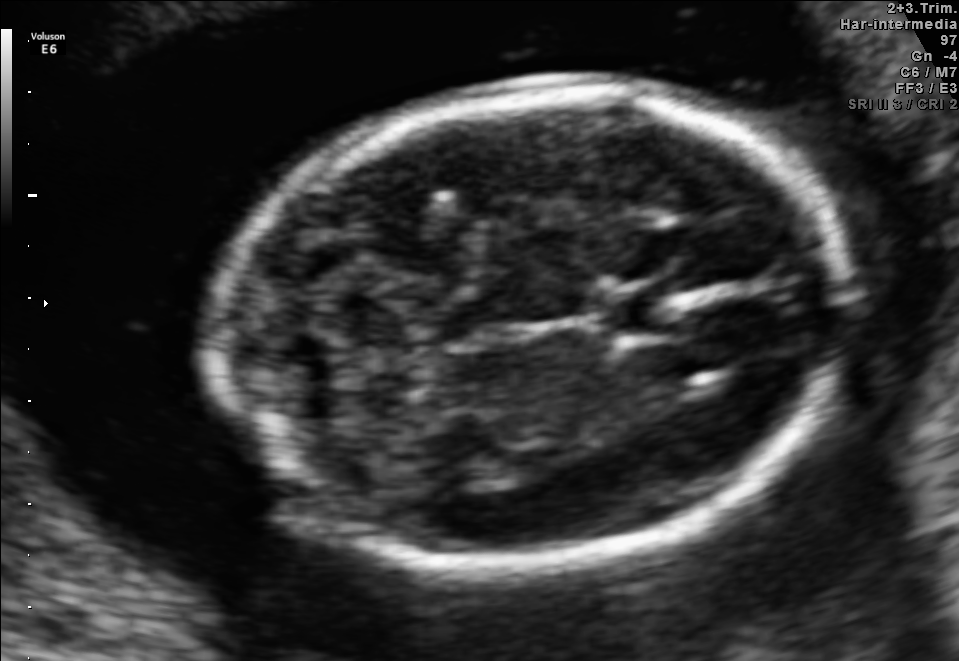
Fetal brain, trans-cerebellum plane. Locate the fetal head and, if visible, the cavum septum pellucidum (CSP) and lateral ventricle (LV). Give bounding boxes as [x1,y1,x2,y2].

Head: [226,85,841,564]
CSP: [596,281,682,344]